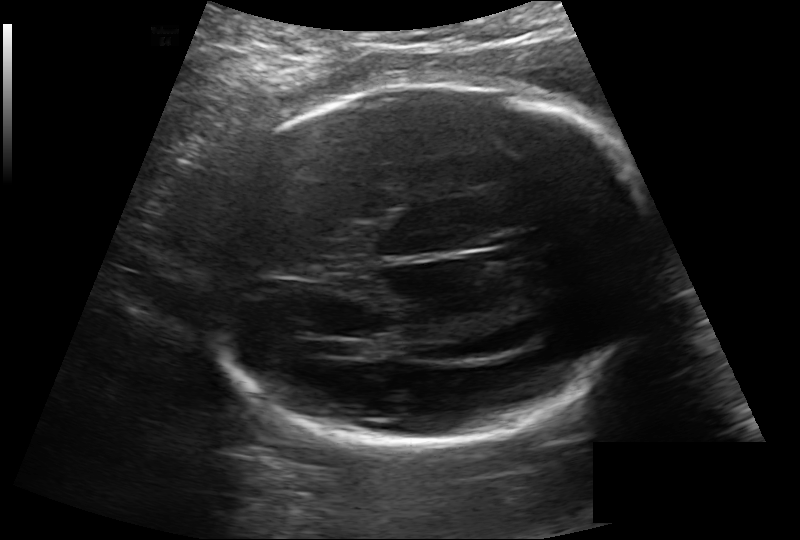
Fetal head ultrasound. Image width: 151.0 mm. Locate the fetal head and, if visible, the cavum septum pellucidum (CSP) and lateral ventricle (LV). Give bounding boxes as [x1,y1,x2,y2].

Head: [206,85,654,445]